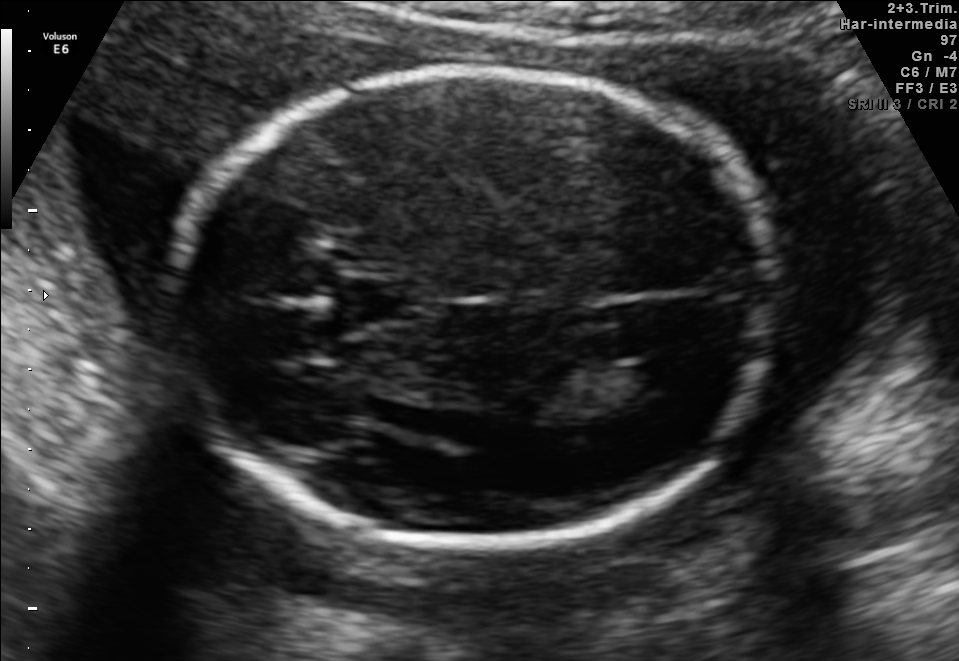
Fetal brain, trans-ventricular plane. Locate the fetal head and, if visible, the cavum septum pellucidum (CSP) and lateral ventricle (LV). Give bounding boxes as [x1,y1,x2,y2].

Head: [155,58,798,557]
CSP: [325,280,417,322]
Lateral ventricle: [619,353,690,403]